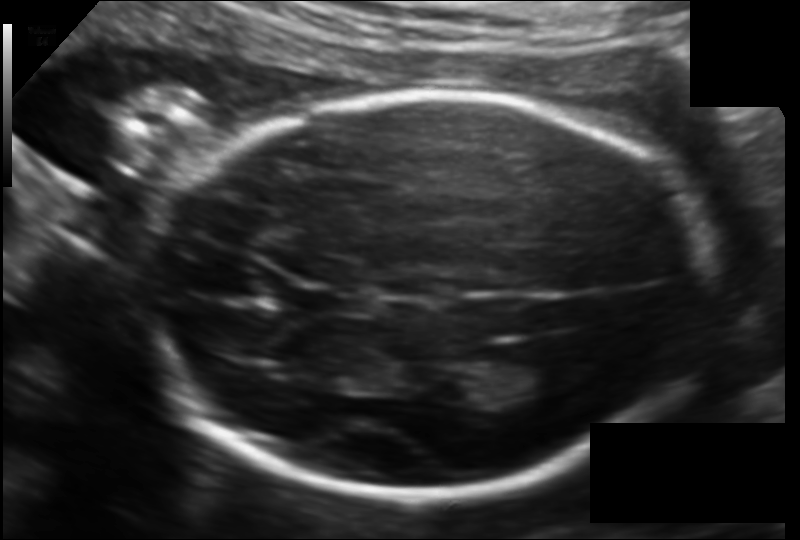
Fetal head ultrasound. Image width: 103.8 mm. Give [x1,y1,x2,y2] bounding boxes for each visible structure among: fetal head, CSP, LV.

Head: [149,96,711,493]
CSP: [288,283,348,318]
Lateral ventricle: [482,344,568,401]